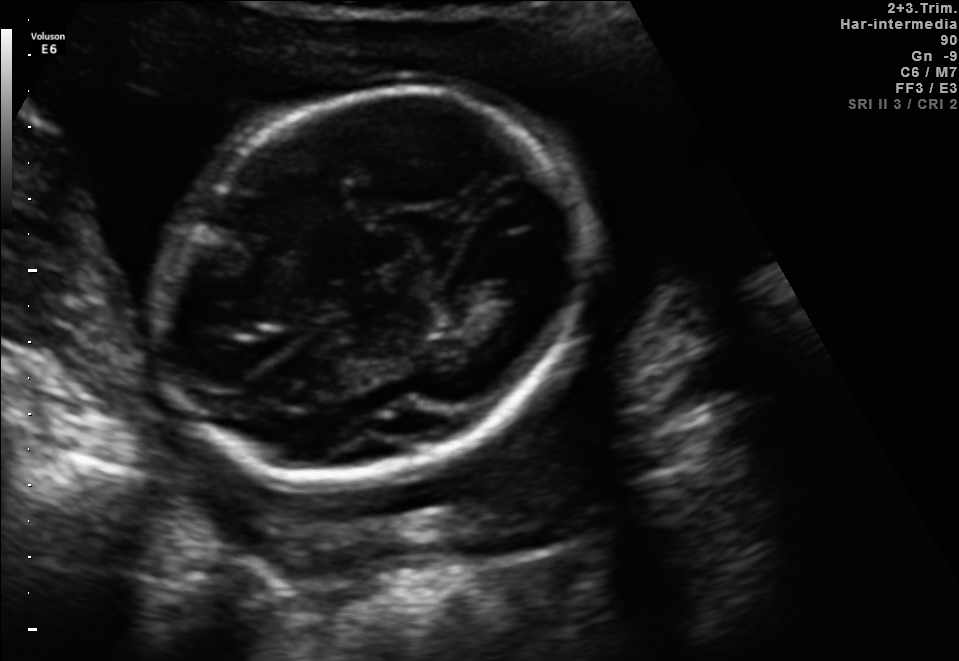
In this fetal brain, trans-thalamic plane, give bounding boxes for the head outline, cavum septum pellucidum (CSP), and lateral ventricle (LV), where visible.

Head: [157,82,588,489]